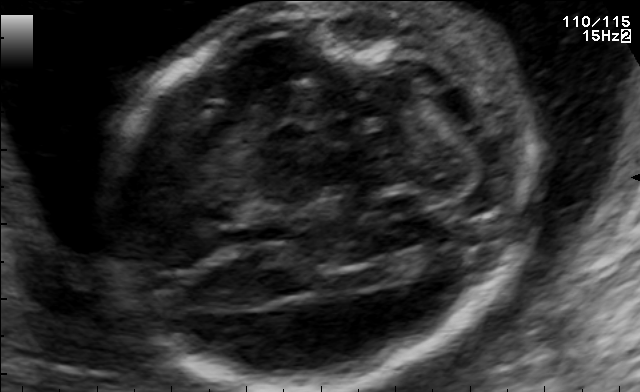
In this fetal brain, trans-cerebellum plane, give bounding boxes for the head outline, cavum septum pellucidum (CSP), and lateral ventricle (LV), where visible.

Head: [105,4,521,391]